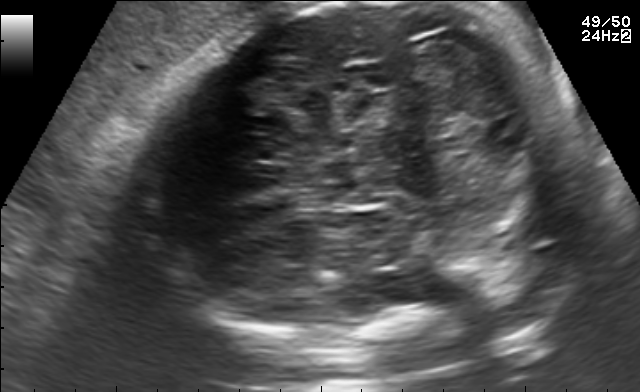
Fetal brain, trans-cerebellum plane. Locate the fetal head.

Head: [135,1,587,345]